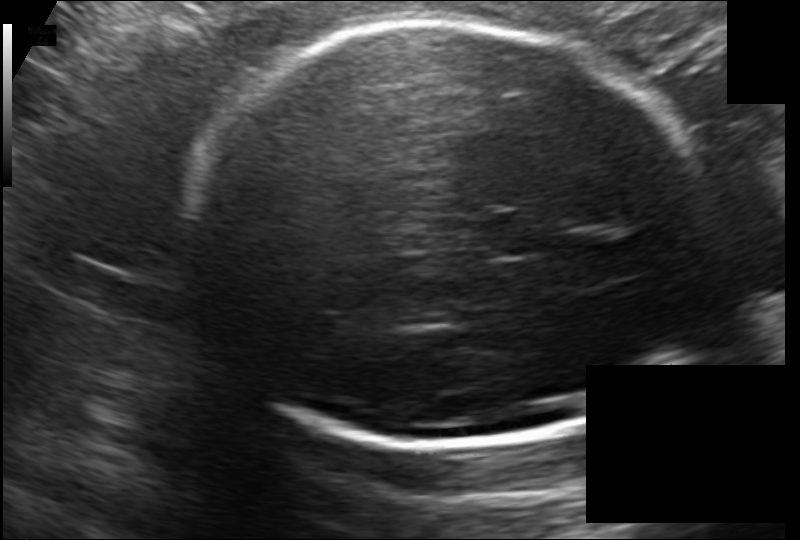
From this fetal ultrasound, estimate the head circumference (image width 137.9 mm).

Head circumference: 265.5 mm.